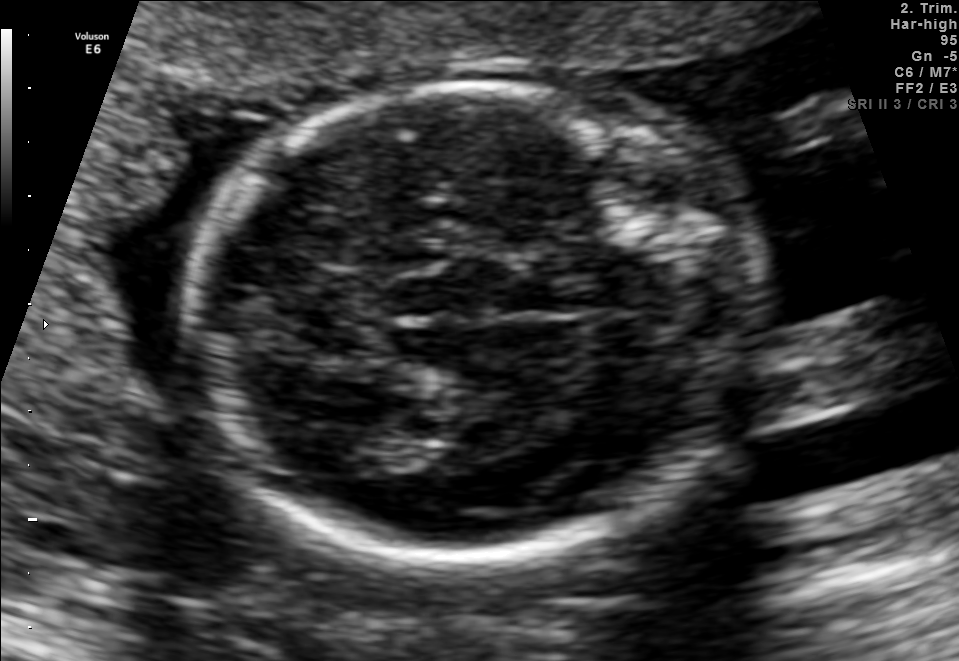
In this fetal brain, trans-thalamic plane, give the bounding box of the fetal head.

[181,87,752,560]